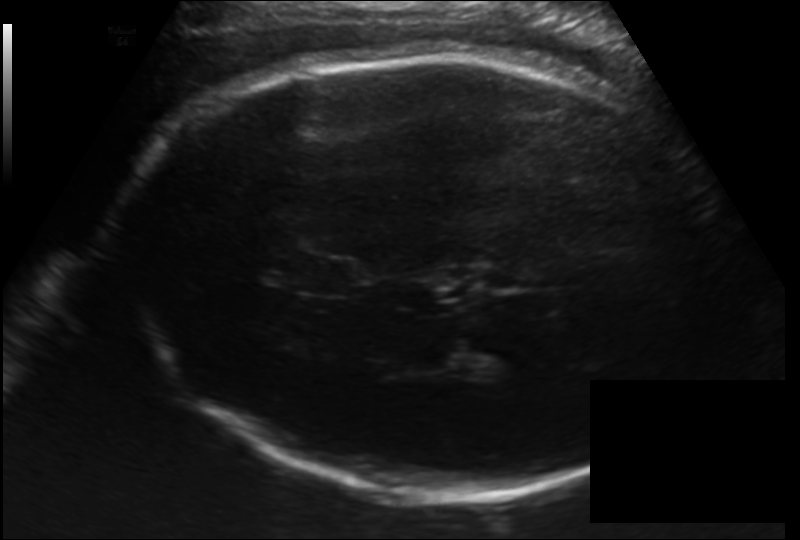
Measure the fetal head circumference shown in this ultrasound image. Image width: 153.4 mm.

Head circumference: 328.6 mm.